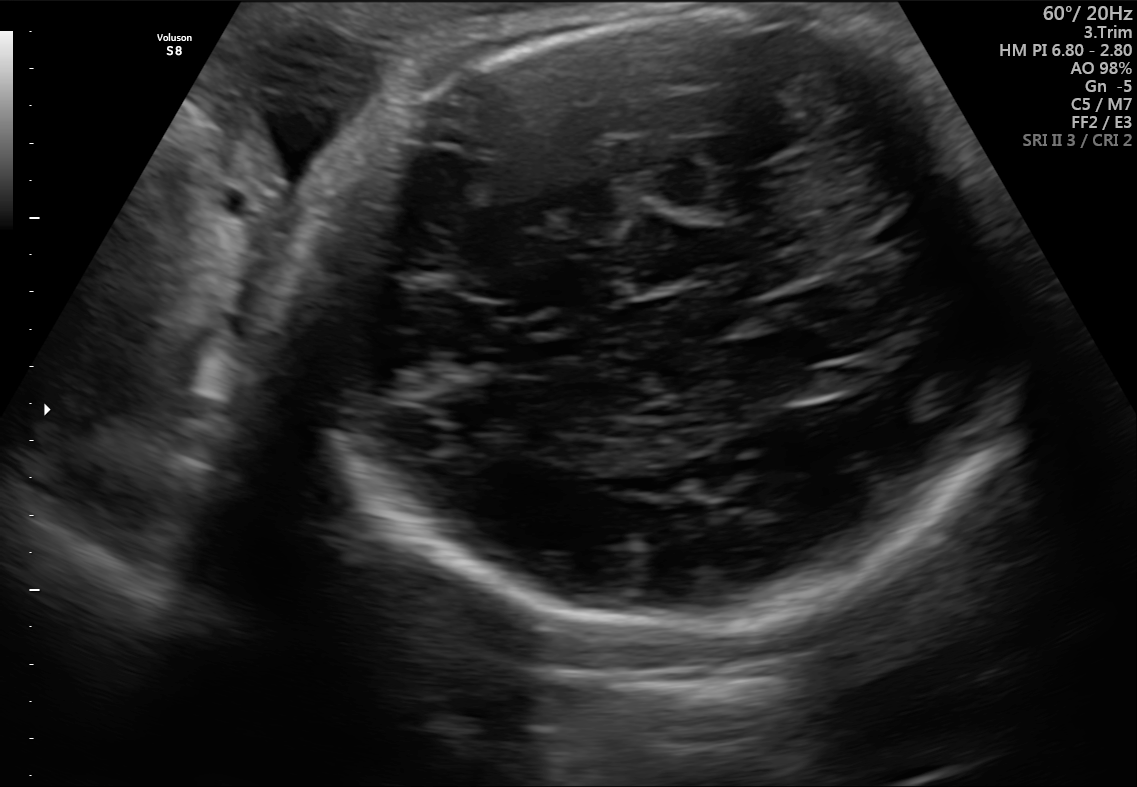
Fetal brain, trans-cerebellum plane. Where is the fetal head?

Head bounding box: [314,8,1020,631]